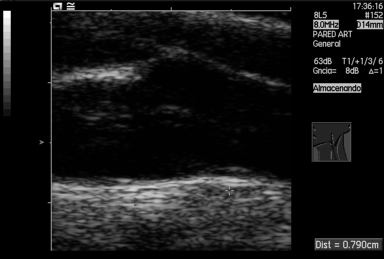
Identify the standard plane in this ultrasound image: fetal abdomen, fetal brain, fetal femur, fetal thorax, maternal cervix, or other. If it's fetal brain and one of the three standard brain planes (trans-thalamic, trans-cerebellum, trans-ventricular), name which.

Other